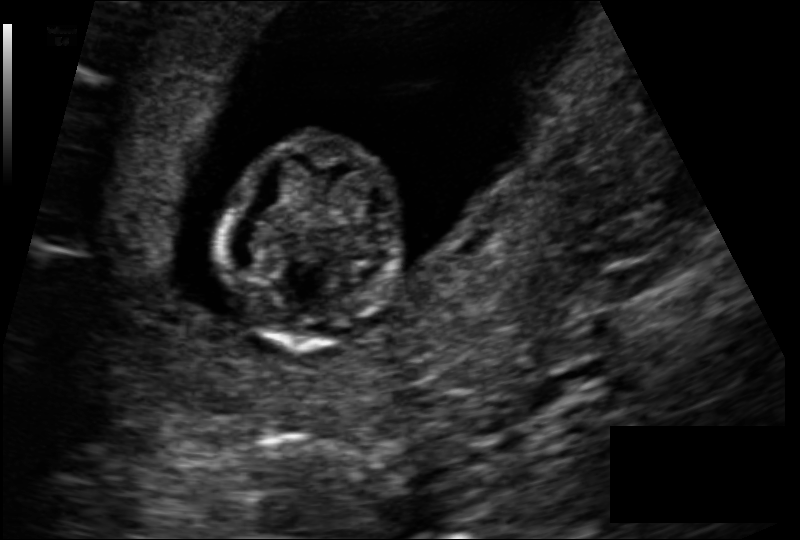
From this fetal ultrasound, estimate the head circumference (image width 90.6 mm).

Head circumference: 75.2 mm.